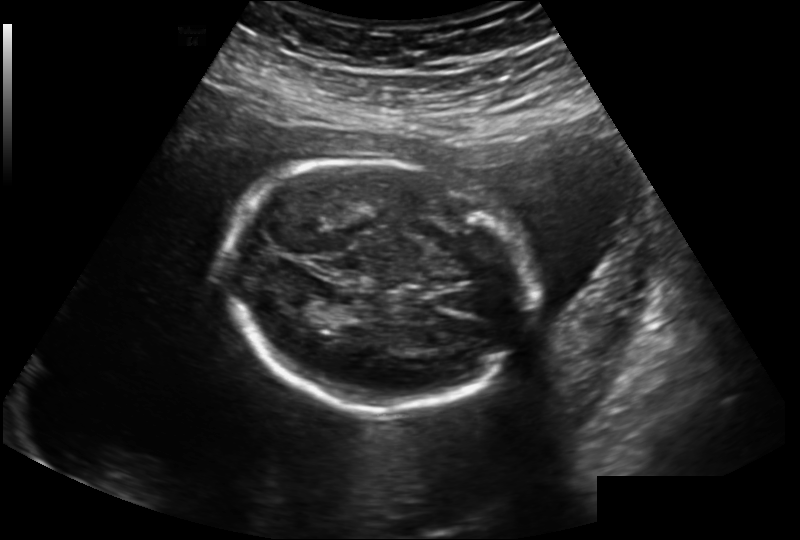
Fetal head ultrasound. Image width: 161.6 mm. Where is the fetal head?

Head bounding box: [223,160,531,409]